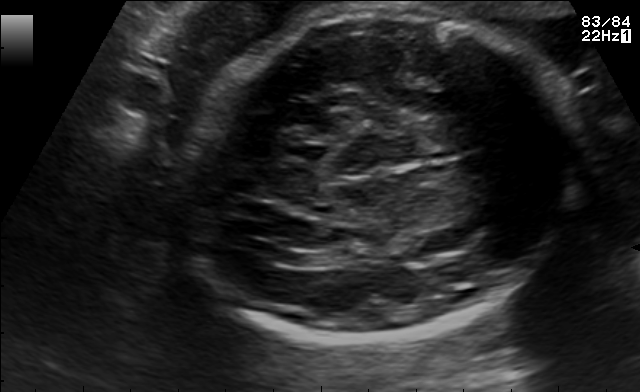
In this fetal brain, trans-ventricular plane, give the bounding box of the fetal head.

[176,7,578,345]